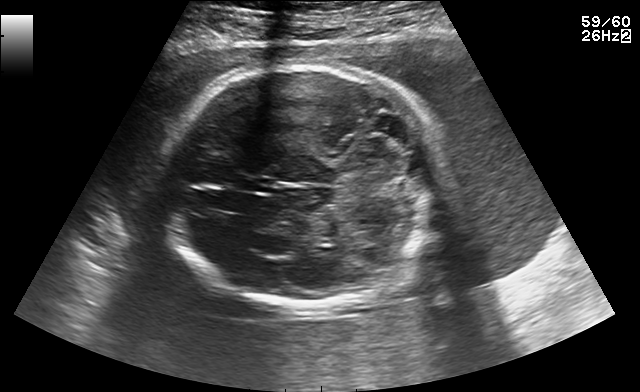
Fetal brain, trans-cerebellum plane. Locate the fetal head.

Head: [161,65,448,306]